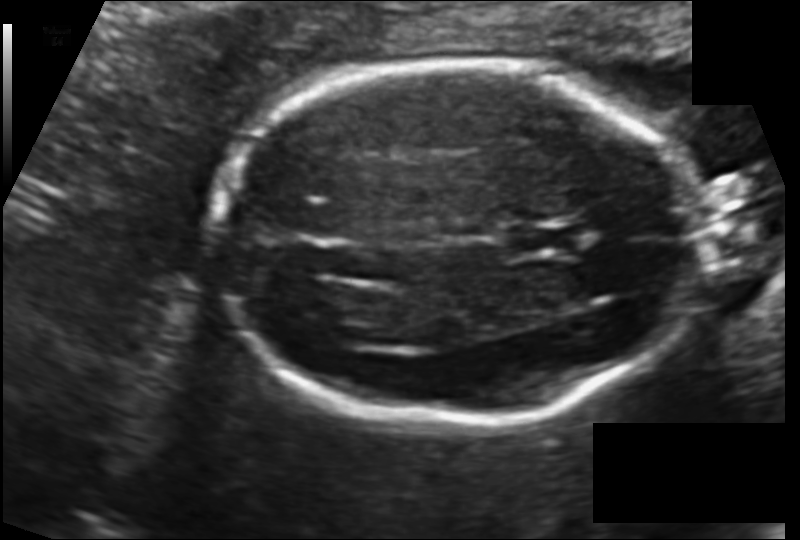
Fetal head ultrasound. Image width: 98.3 mm. Where is the lateral ventricle?

Lateral ventricle bounding box: [286,278,369,338]